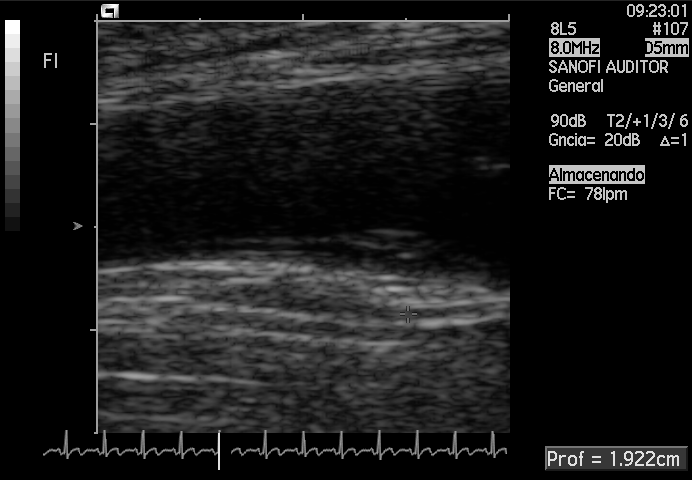
Classify this ultrasound image as one of these — fetal abdomen, fetal brain, fetal femur, fetal thorax, maternal cervix, or other. If it's fetal brain and one of the three standard brain planes (trans-thalamic, trans-cerebellum, trans-ventricular), name which.

Other